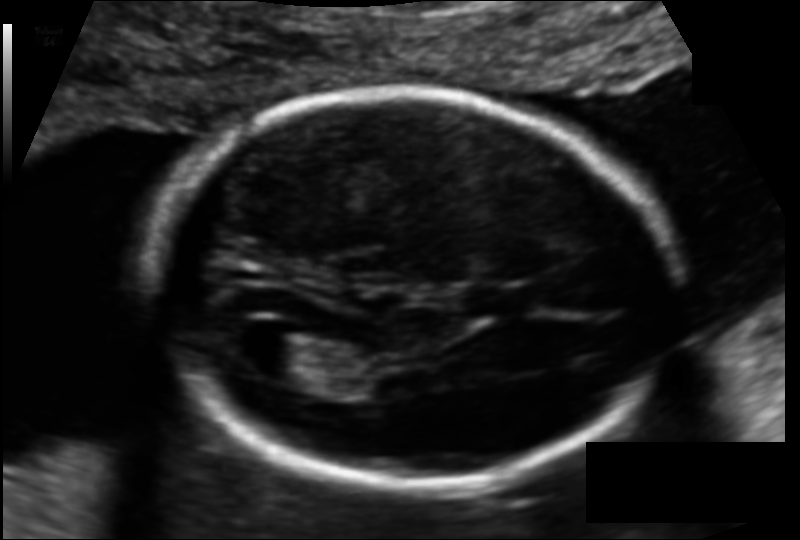
In this fetal head ultrasound, give the bounding box of the fetal head. Image width: 91.1 mm.

[152,89,673,485]